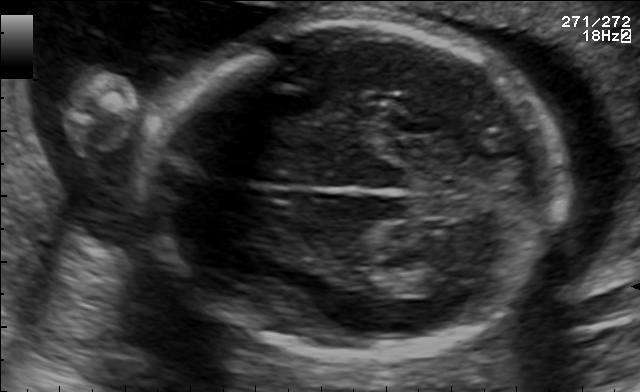
Fetal brain, trans-thalamic plane. Give [x1,y1,x2,y2] bounding boxes for each visible structure among: fetal head, CSP, LV.

Head: [145,24,559,358]
Lateral ventricle: [406,263,477,300]